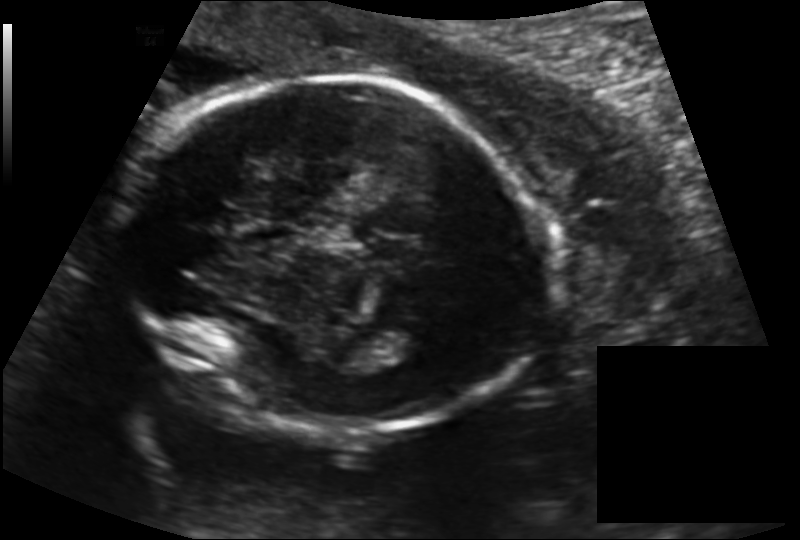
Estimate the fetal head circumference from this 2D ultrasound. Image width: 116.1 mm.

Head circumference: 187.2 mm.